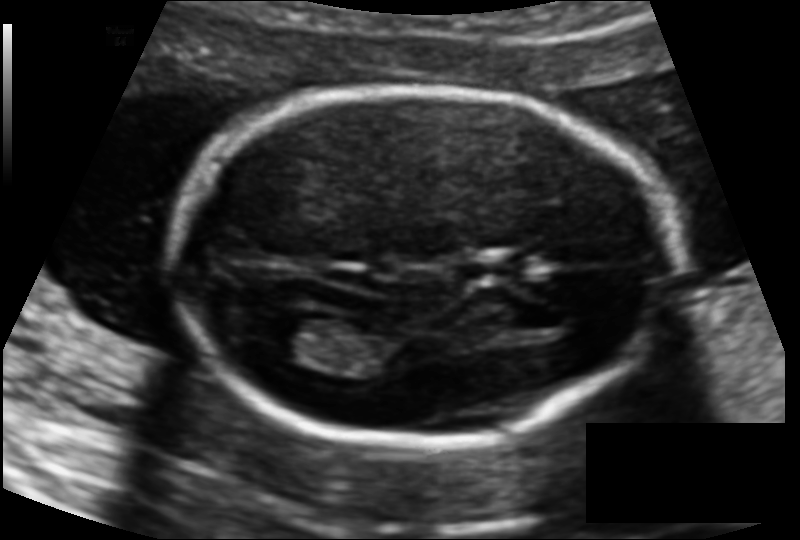
Estimate the fetal head circumference from this 2D ultrasound.

Head circumference: 158.8 mm (image width 91.5 mm).